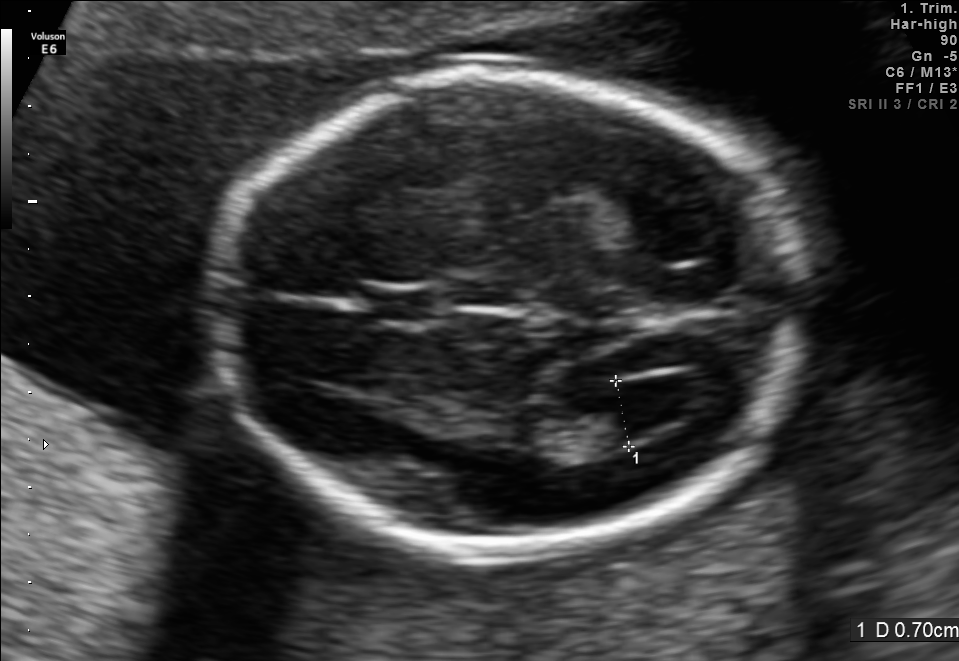
Fetal brain, trans-ventricular plane. Where is the cavum septum pellucidum?

CSP bounding box: [367,289,434,320]